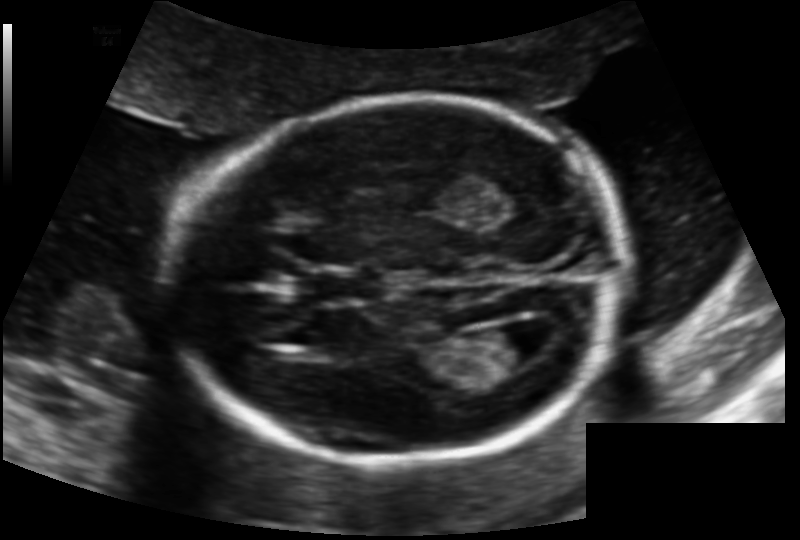
Fetal head ultrasound. Image width: 104.9 mm. Locate the cavum septum pellucidum.

CSP: [311,269,383,302]